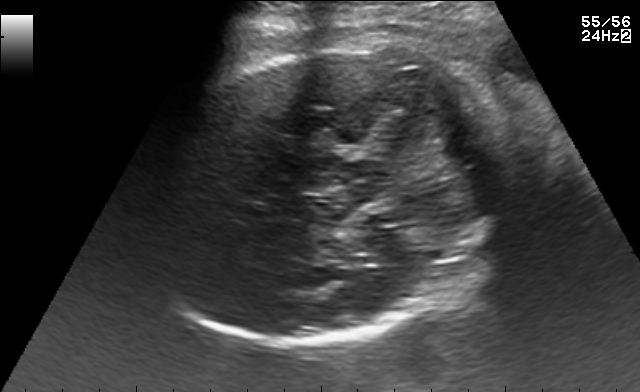
Fetal brain, trans-cerebellum plane. Give [x1,y1,x2,y2] bounding boxes for each visible structure among: fetal head, CSP, LV.

Head: [153,46,499,344]